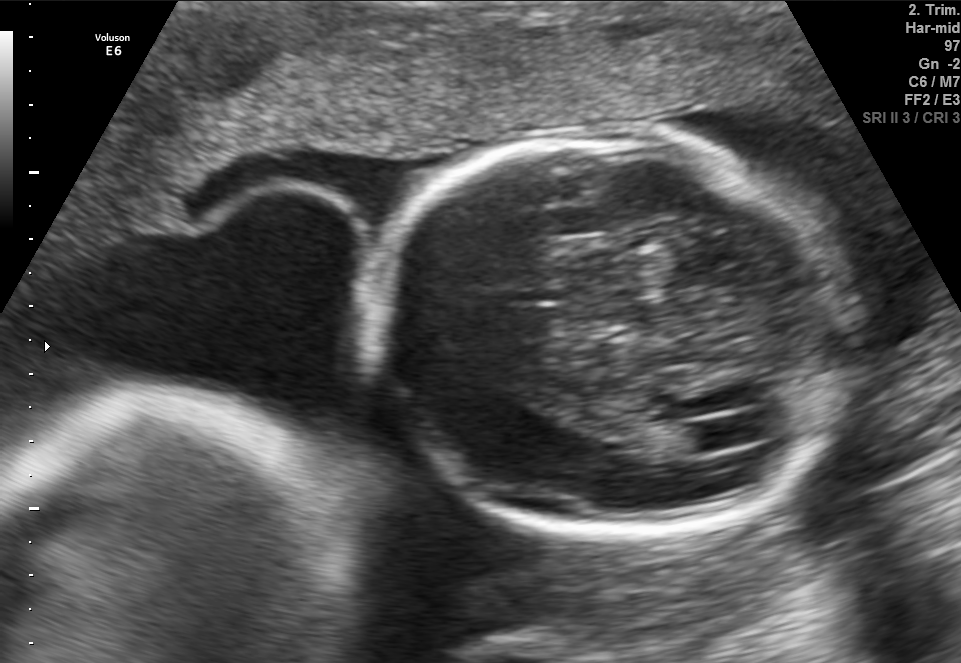
Fetal brain, trans-ventricular plane. Where is the lateral ventricle?

Lateral ventricle bounding box: [682,412,753,456]